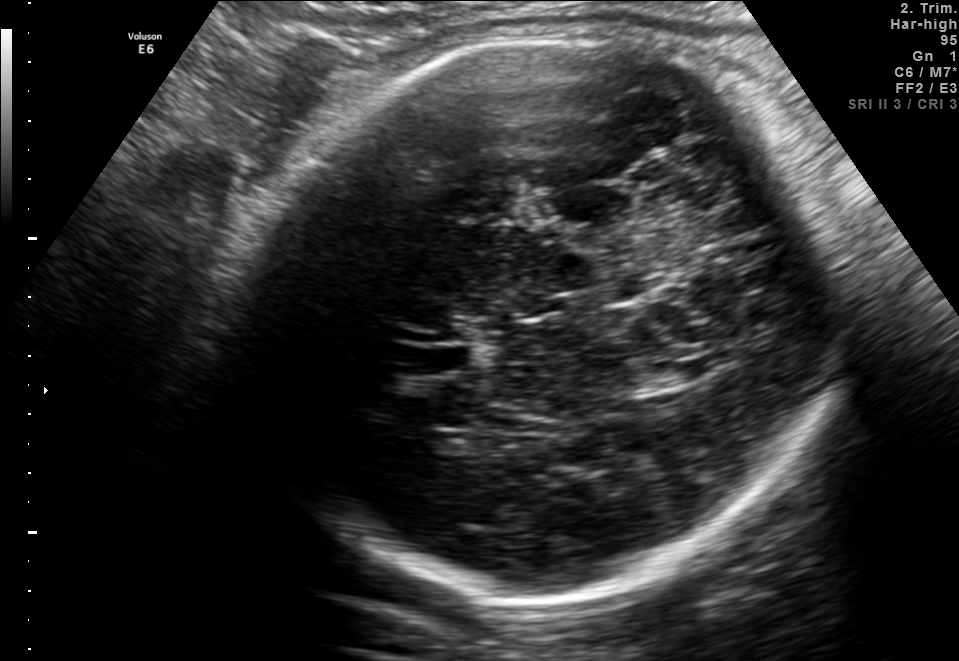
Fetal brain, trans-thalamic plane. Where is the lateral ventricle?

Lateral ventricle bounding box: [637,360,697,394]